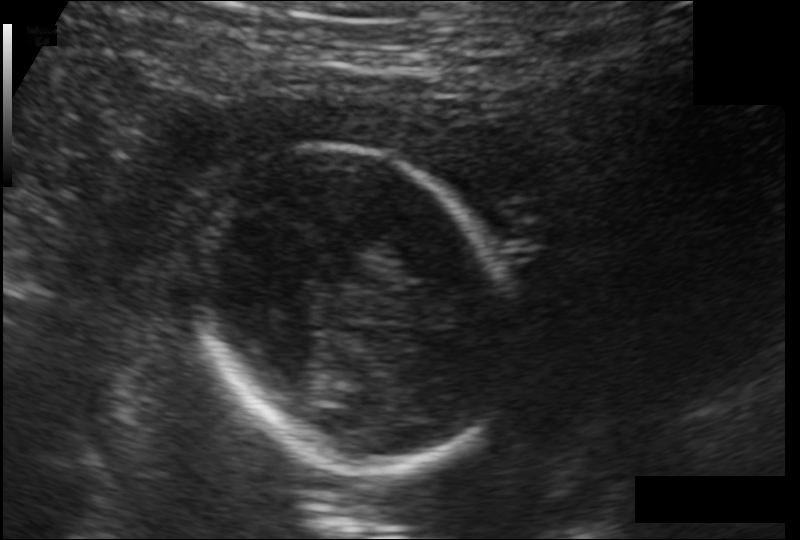
From this fetal ultrasound, estimate the head circumference (image width 116.5 mm).

Head circumference: 146.2 mm.